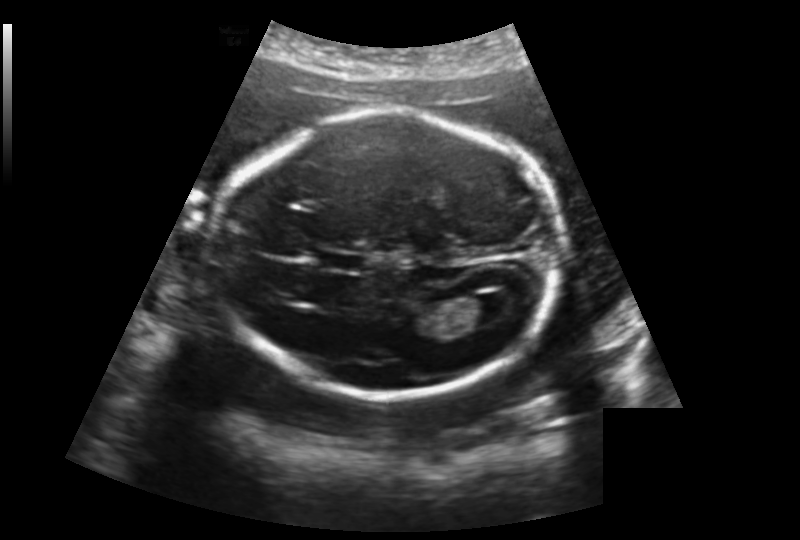
In this fetal head ultrasound, give the bounding box of the fetal head. Image width: 150.3 mm.

[214,114,563,394]